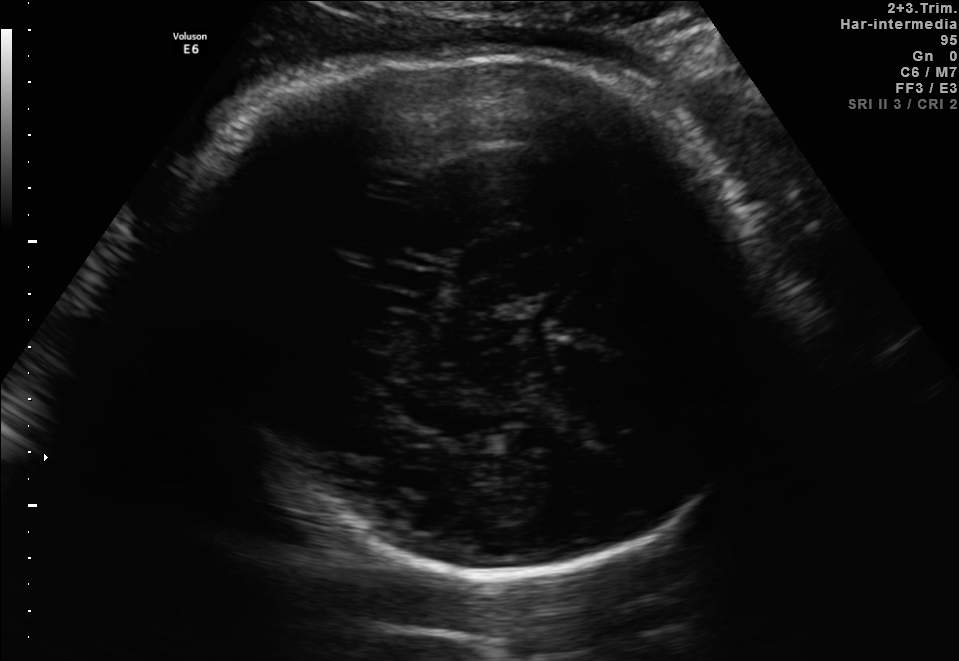
In this fetal brain, trans-thalamic plane, give the bounding box of the fetal head.

[220,55,767,592]